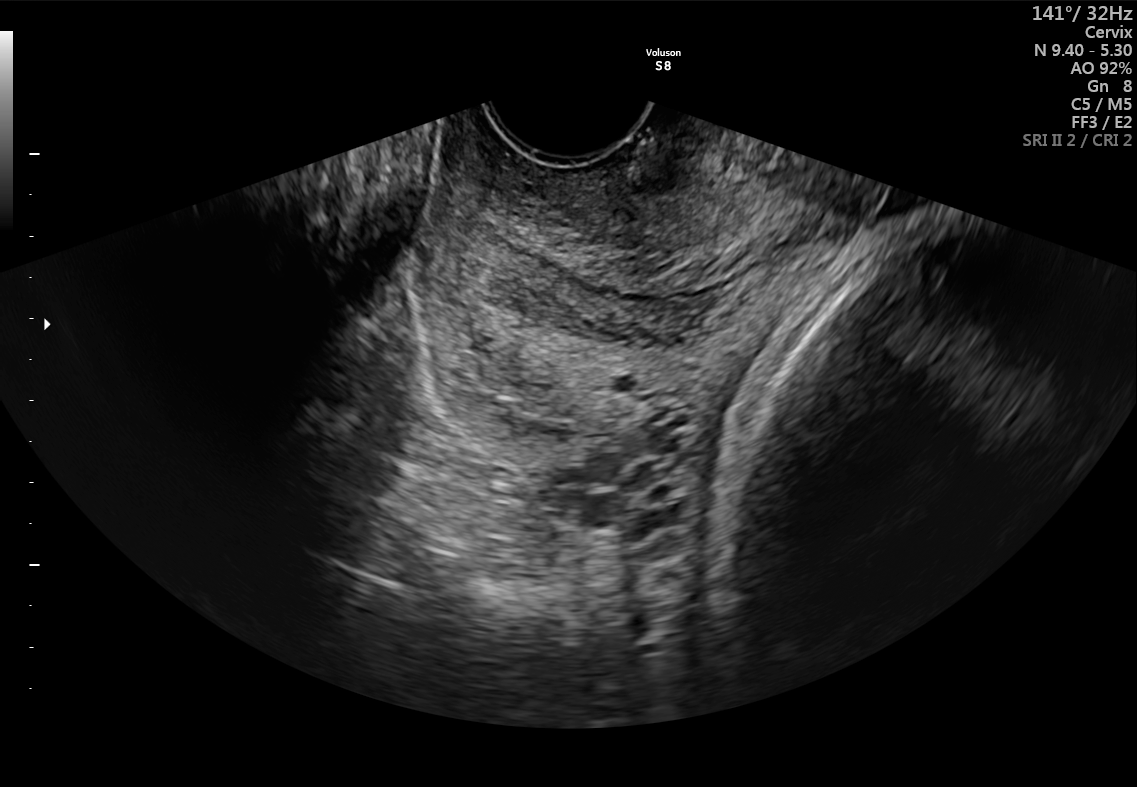
This is a 2D ultrasound frame. Does it show fetal abdomen, fetal brain, fetal femur, fetal thorax, maternal cervix, or other? If it's fetal brain and one of the three standard brain planes (trans-thalamic, trans-cerebellum, trans-ventricular), name which.

Maternal cervix